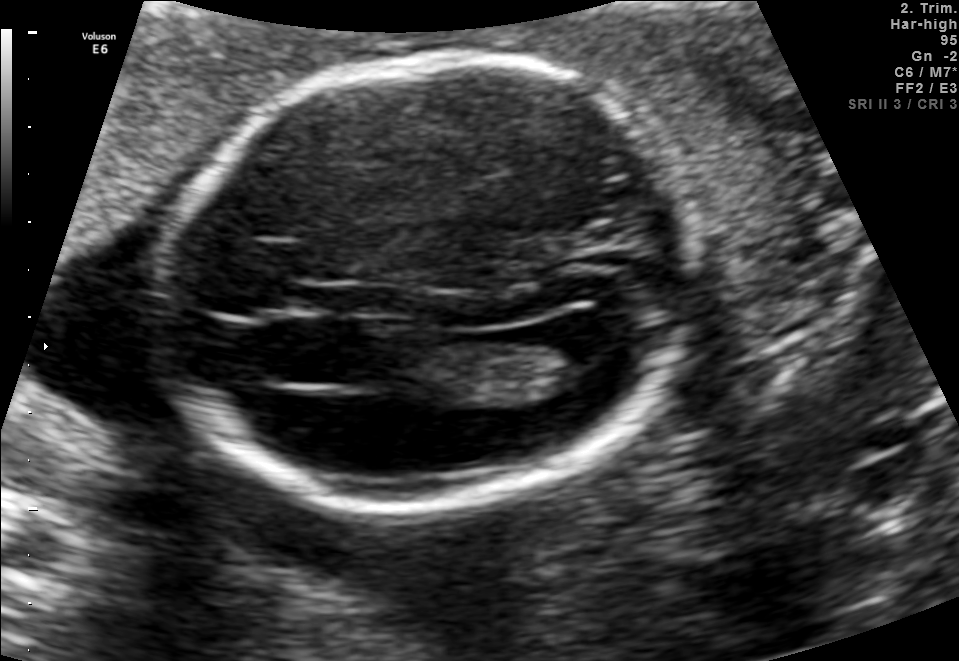
Fetal brain, trans-ventricular plane. Where is the fetal head?

Head bounding box: [147,48,708,527]